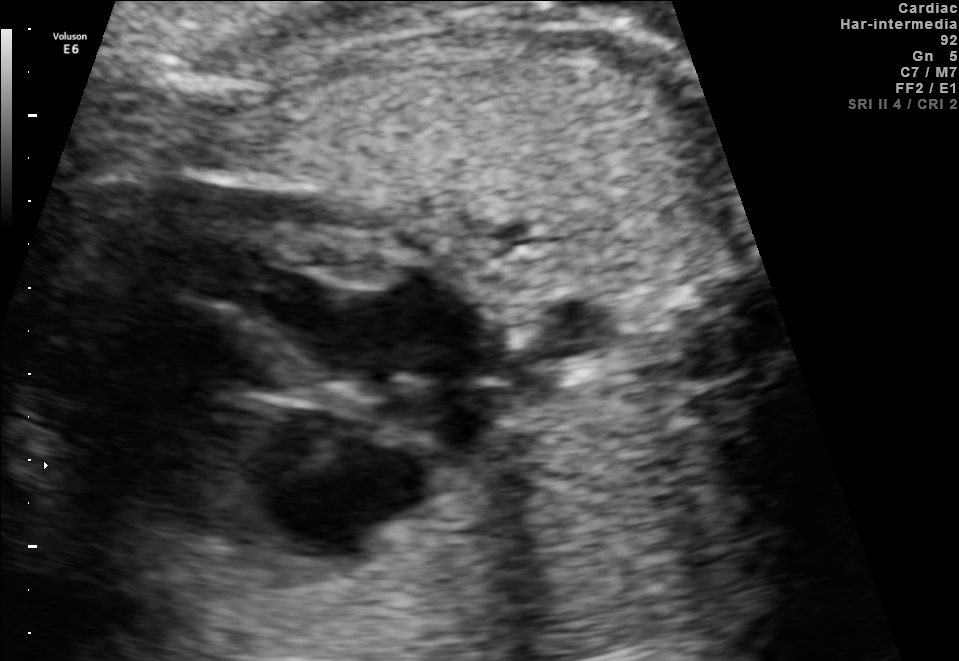
This is a 2D ultrasound frame. Does it show fetal abdomen, fetal brain, fetal femur, fetal thorax, maternal cervix, or other? If it's fetal brain and one of the three standard brain planes (trans-thalamic, trans-cerebellum, trans-ventricular), name which.

Fetal thorax